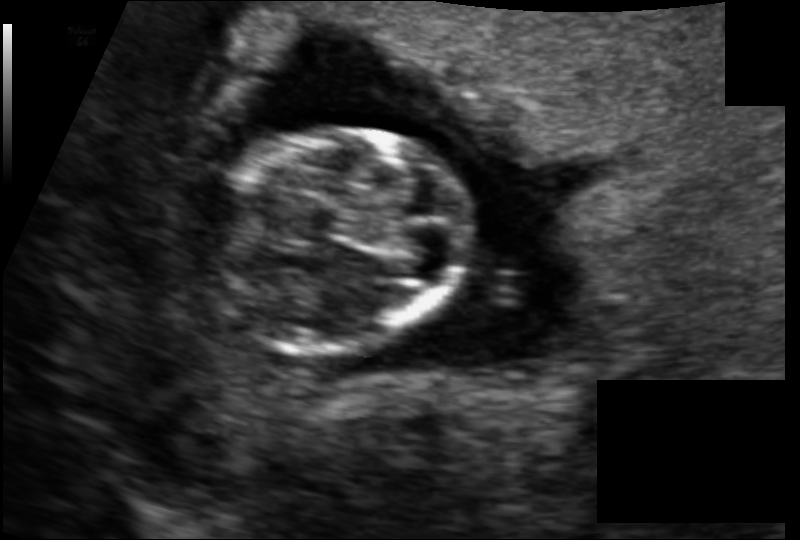
In this fetal head ultrasound, give bounding boxes for the head outline, cavum septum pellucidum (CSP), and lateral ventricle (LV), where visible. Image width: 77.7 mm.

Head: [204,129,468,349]